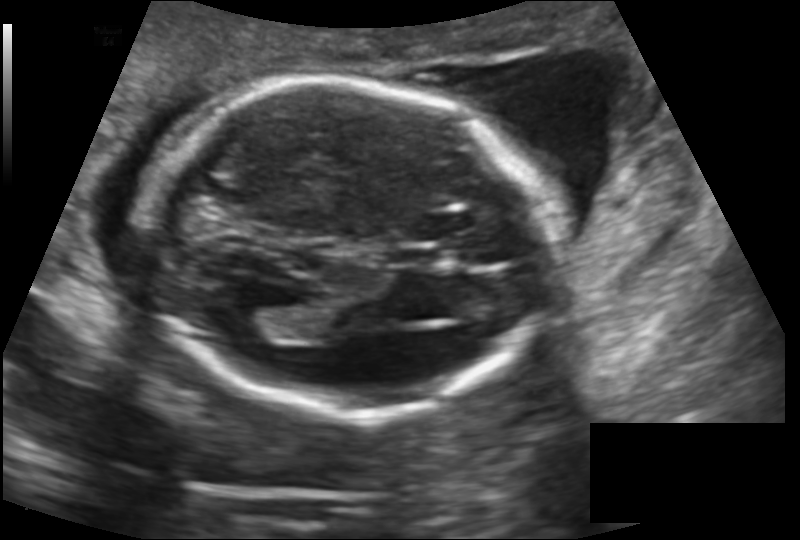
What is the fetal head circumference? Image width is 116.4 mm.

175.0 mm